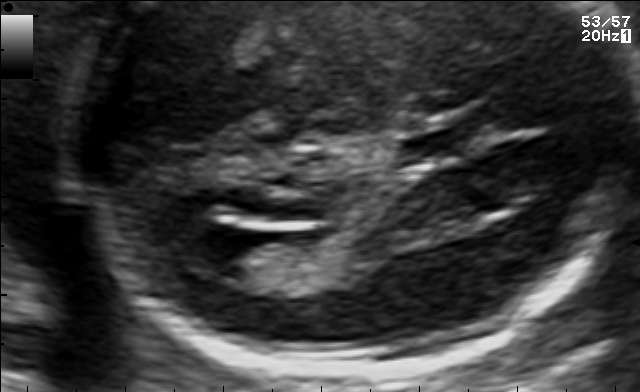
Fetal brain, trans-ventricular plane. Give [x1,y1,x2,y2] bounding boxes for each visible structure among: CSP, LV.

CSP: [396,123,469,170]
Lateral ventricle: [167,212,260,281]